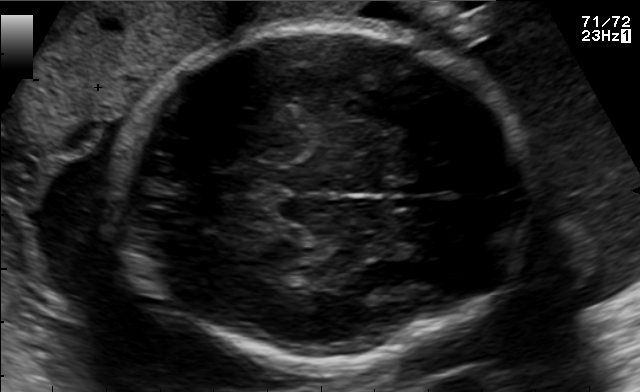
This is a 2D ultrasound frame. Does it show fetal abdomen, fetal brain, fetal femur, fetal thorax, maternal cervix, or other? If it's fetal brain and one of the three standard brain planes (trans-thalamic, trans-cerebellum, trans-ventricular), name which.

Fetal brain (trans-thalamic plane)